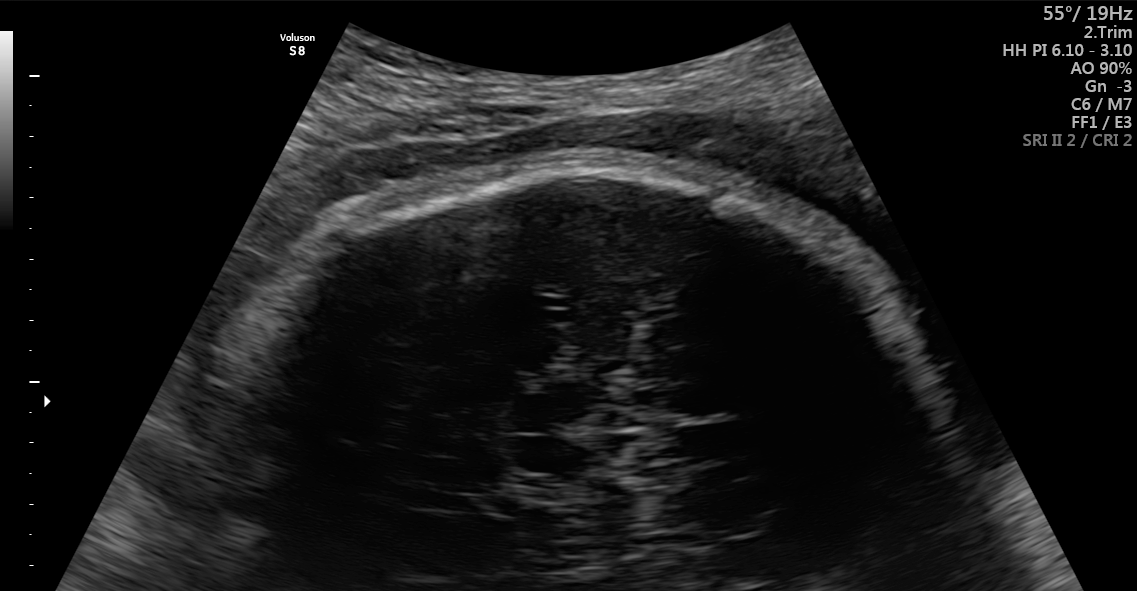
Identify the standard plane in this ultrasound image: fetal abdomen, fetal brain, fetal femur, fetal thorax, maternal cervix, or other. If it's fetal brain and one of the three standard brain planes (trans-thalamic, trans-cerebellum, trans-ventricular), name which.

Fetal brain